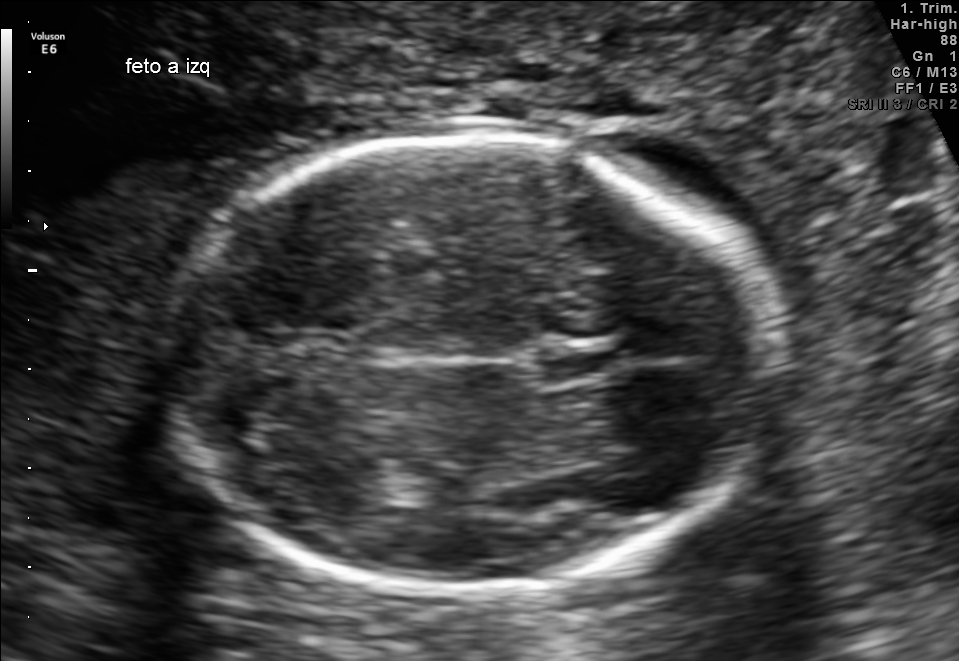
Fetal brain, trans-thalamic plane. Locate the fetal head and, if visible, the cavum septum pellucidum (CSP) and lateral ventricle (LV). Give bounding boxes as [x1,y1,x2,y2].

Head: [163,137,780,590]
CSP: [539,342,619,380]